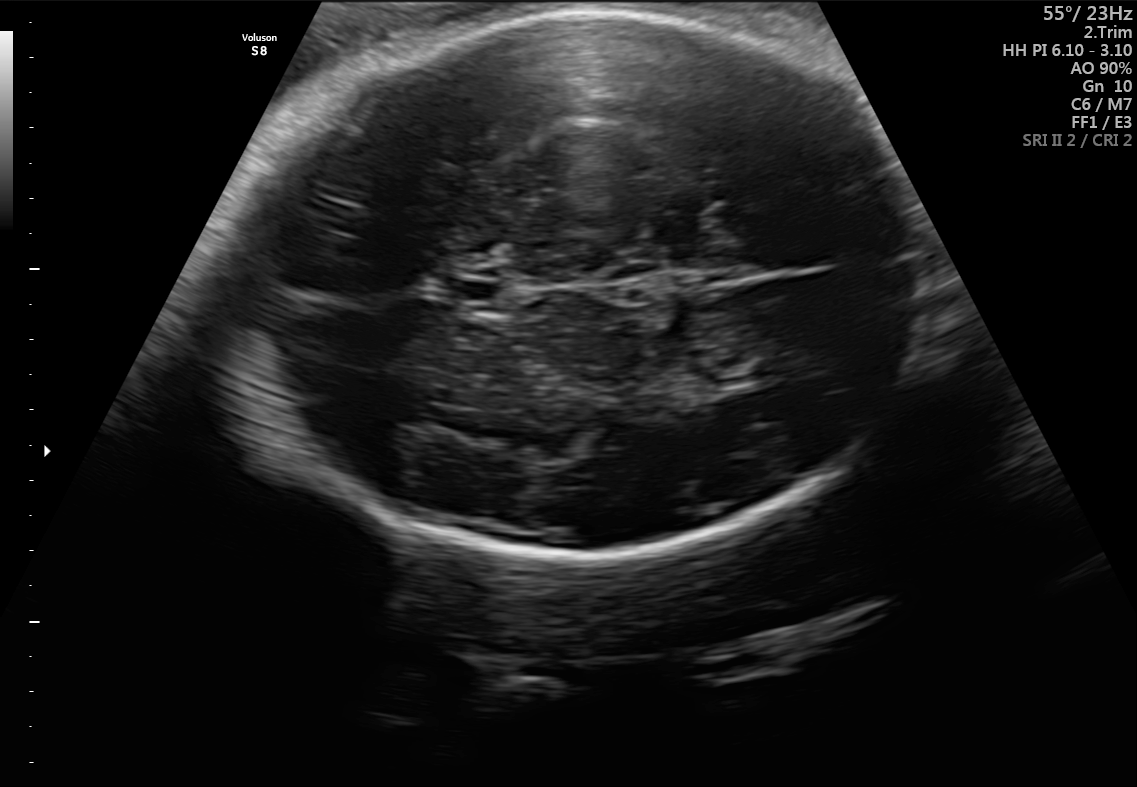
Fetal brain, trans-thalamic plane. Locate the fetal head.

Head: [225,10,921,568]